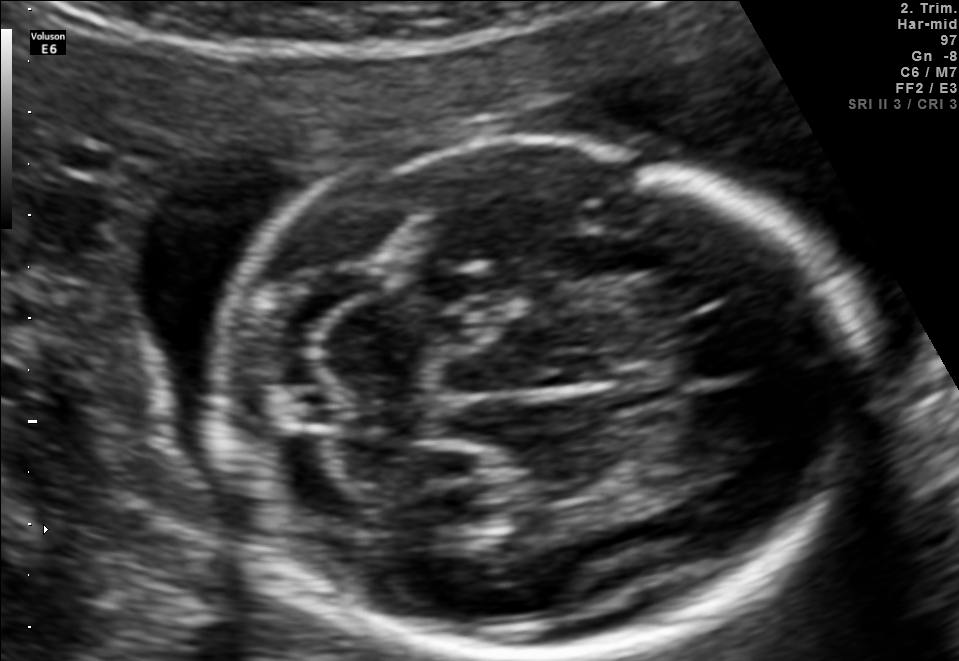
Fetal brain, trans-cerebellum plane. Where is the fetal head?

Head bounding box: [213,138,850,660]